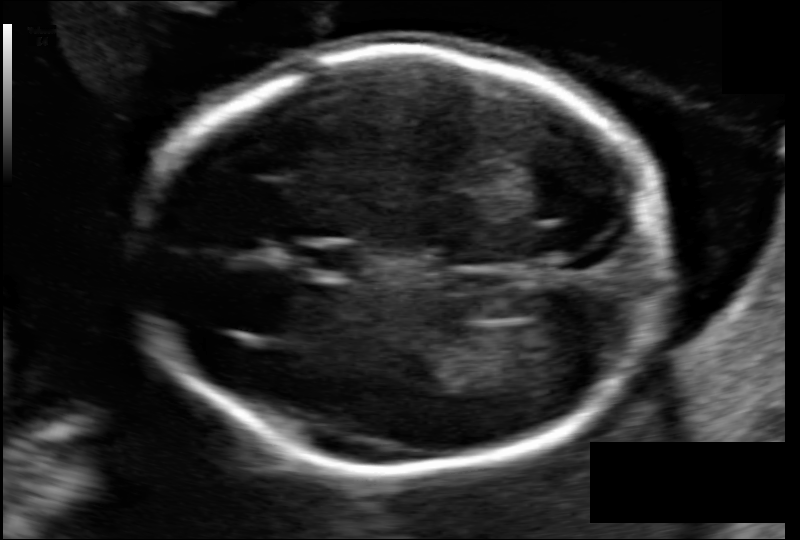
Fetal head ultrasound. Image width: 82.2 mm. Locate the cavum septum pellucidum.

CSP: [296,246,354,272]